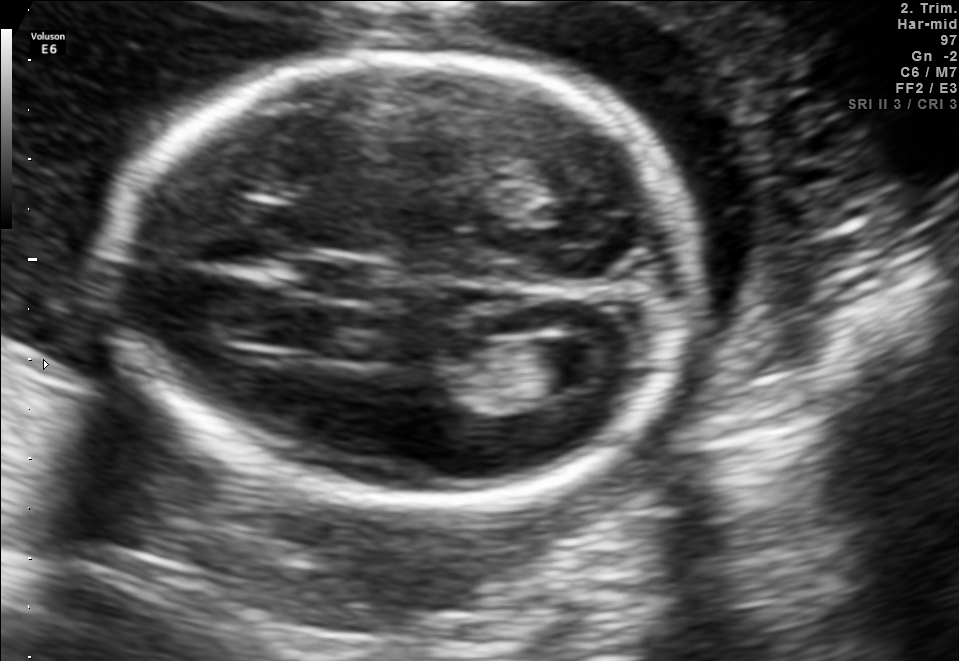
Fetal brain, trans-ventricular plane. Where is the cavum septum pellucidum?

CSP bounding box: [293,257,374,302]